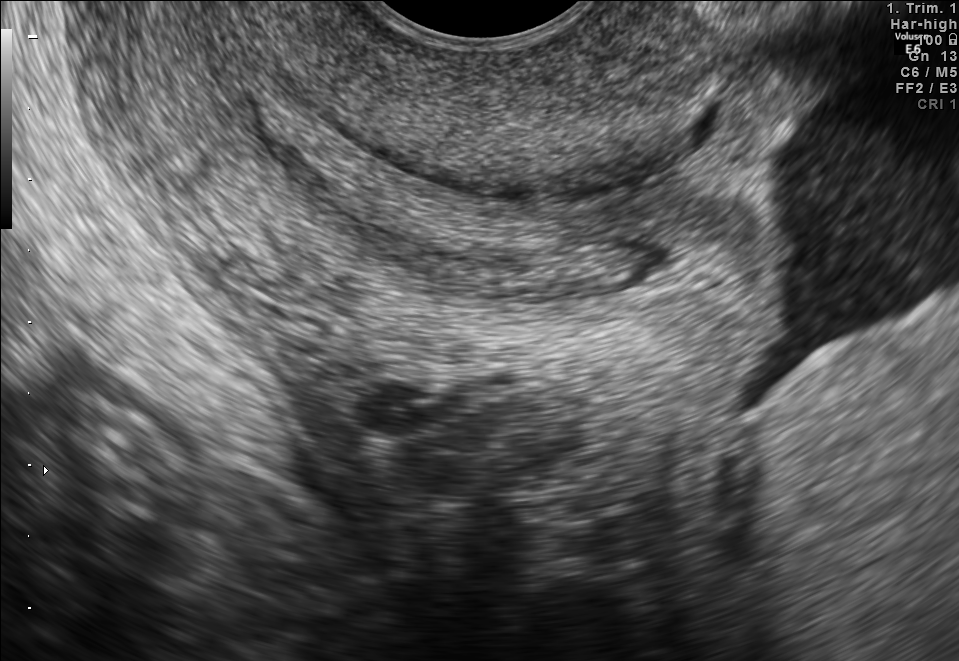
Identify the standard plane in this ultrasound image: fetal abdomen, fetal brain, fetal femur, fetal thorax, maternal cervix, or other. If it's fetal brain and one of the three standard brain planes (trans-thalamic, trans-cerebellum, trans-ventricular), name which.

Maternal cervix